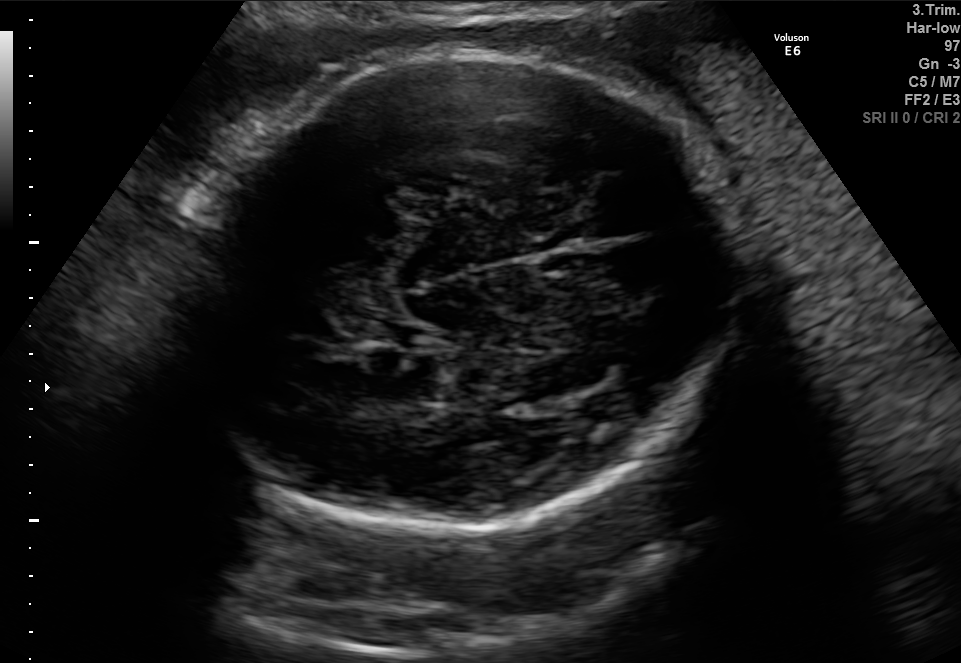
In this fetal brain, trans-thalamic plane, give the bounding box of the fetal head.

[187,55,738,534]